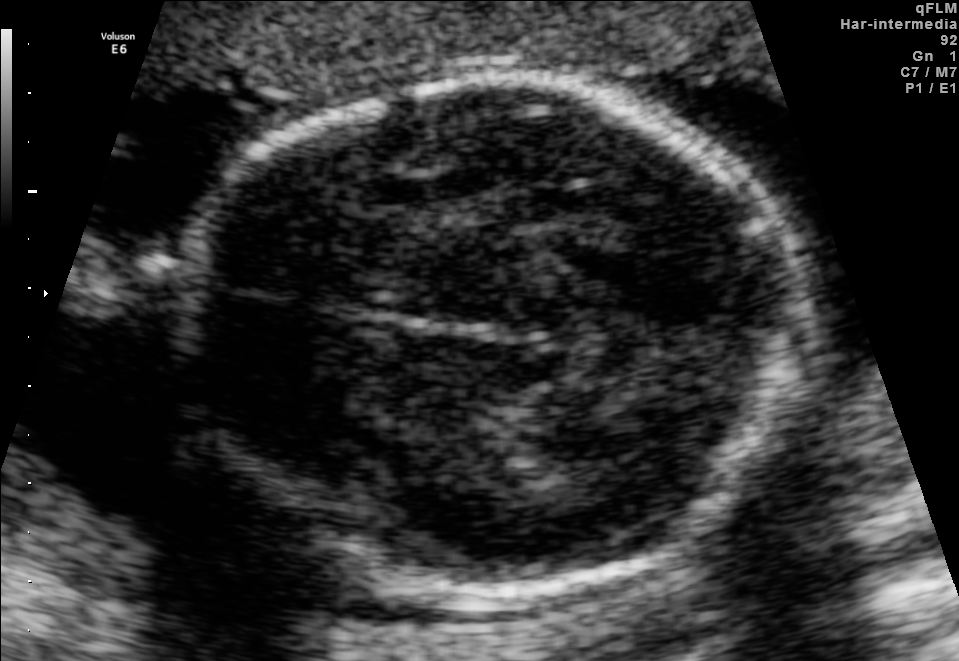
This is a 2D ultrasound frame. Does it show fetal abdomen, fetal brain, fetal femur, fetal thorax, maternal cervix, or other? If it's fetal brain and one of the three standard brain planes (trans-thalamic, trans-cerebellum, trans-ventricular), name which.

Fetal brain (trans-thalamic plane)